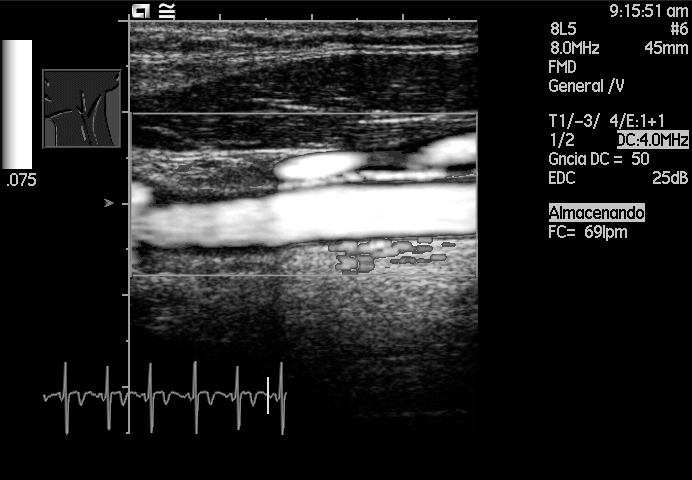
This is a 2D ultrasound frame. Does it show fetal abdomen, fetal brain, fetal femur, fetal thorax, maternal cervix, or other? If it's fetal brain and one of the three standard brain planes (trans-thalamic, trans-cerebellum, trans-ventricular), name which.

Other